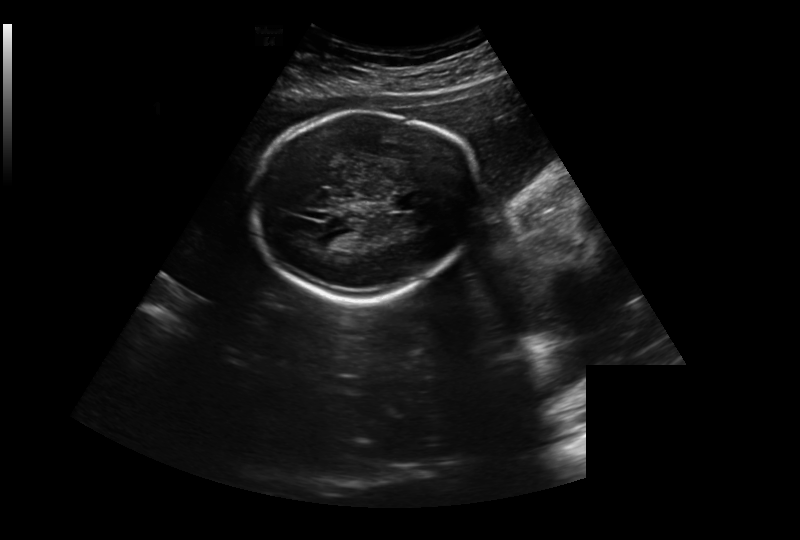
Fetal head ultrasound. Image width: 260.8 mm. Where is the fetal head?

Head bounding box: [253,110,479,301]